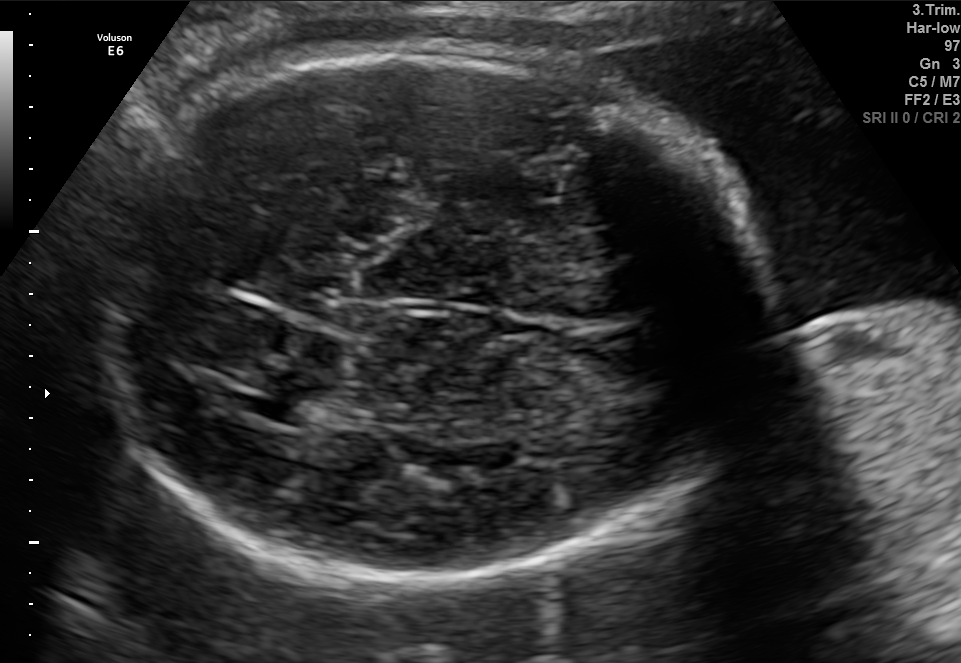
Fetal brain, trans-thalamic plane. Locate the fetal head and, if visible, the cavum septum pellucidum (CSP) and lateral ventricle (LV). Give bounding boxes as [x1,y1,x2,y2].

Head: [86,43,775,580]